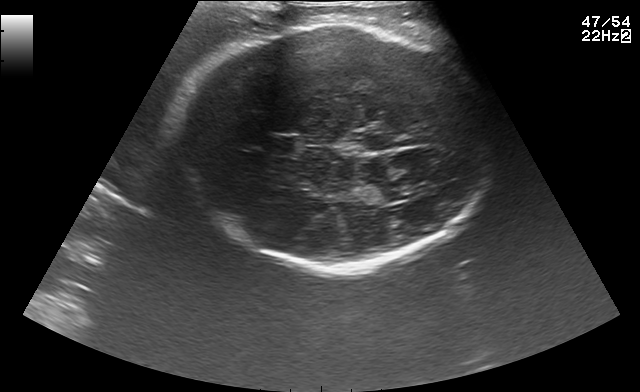
Fetal brain, trans-thalamic plane. Locate the fetal head.

Head: [177,23,487,267]